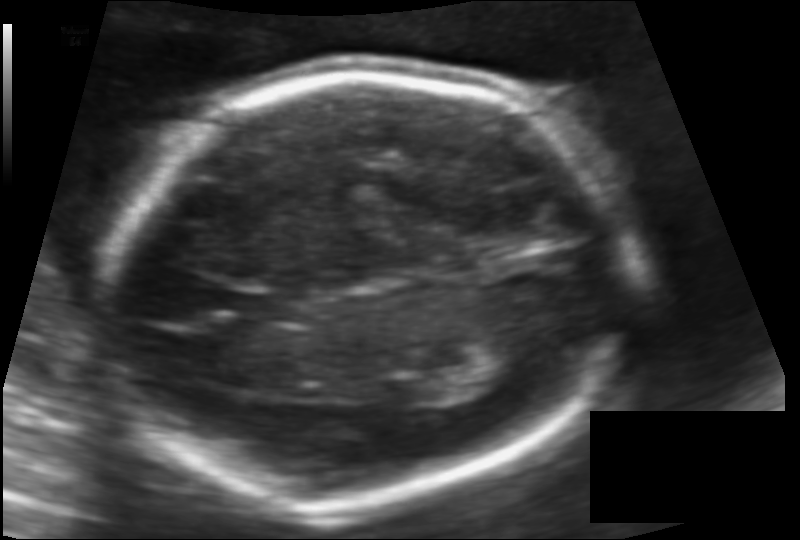
From this fetal ultrasound, estimate the head circumference (image width 93.5 mm).

Head circumference: 181.8 mm.